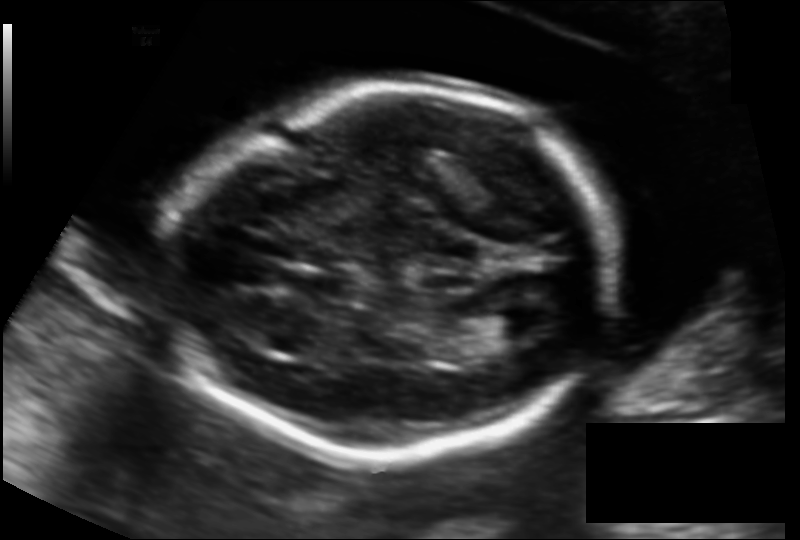
Fetal head ultrasound. Image width: 105.0 mm. Locate the lateral ventricle.

Lateral ventricle: [484,308,539,343]